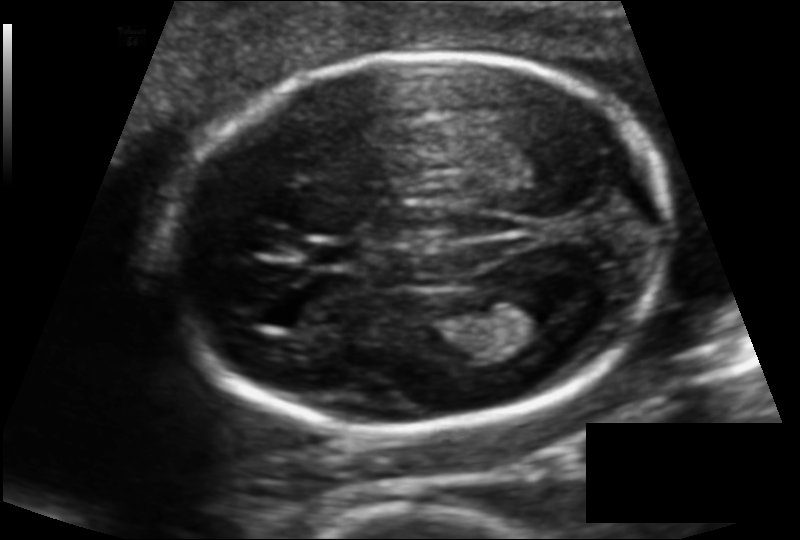
Fetal head ultrasound. Image width: 95.8 mm. Locate the fetal head.

Head: [171,51,672,431]